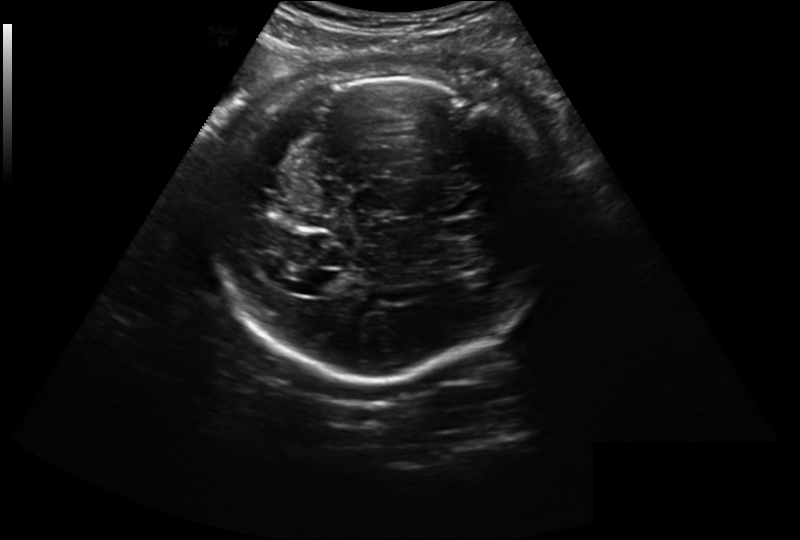
In this fetal head ultrasound, give bounding boxes for the head outline, cavum septum pellucidum (CSP), and lateral ventricle (LV), where visible. Image width: 208.4 mm.

Head: [219,74,546,381]
CSP: [441,219,477,237]
Lateral ventricle: [310,271,347,294]